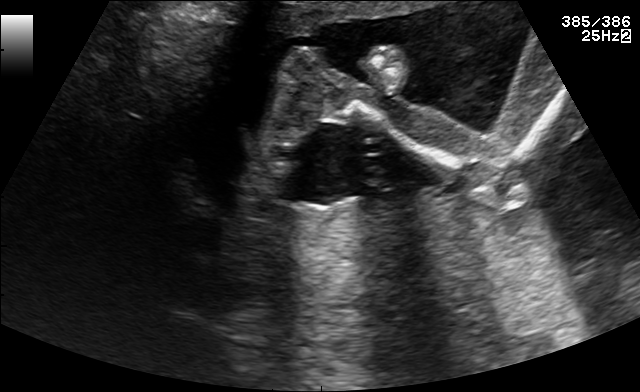
Which standard ultrasound plane is shown: fetal abdomen, fetal brain, fetal femur, fetal thorax, maternal cervix, or other? If it's fetal brain and one of the three standard brain planes (trans-thalamic, trans-cerebellum, trans-ventricular), name which.

Other